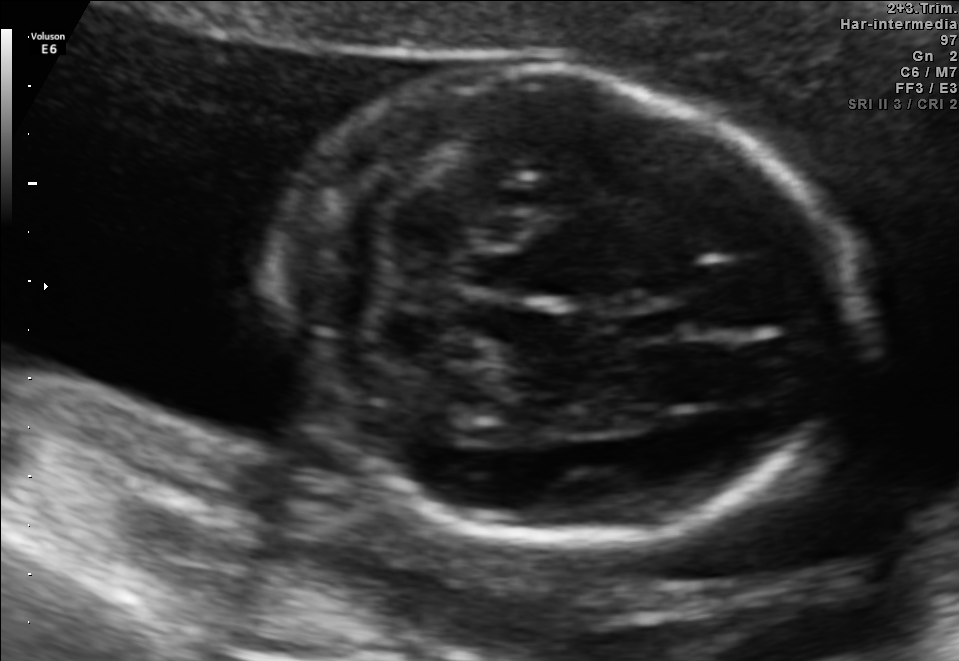
Fetal brain, trans-cerebellum plane. Give [x1,y1,x2,y2] bounding boxes for each visible structure among: fetal head, CSP, LV.

Head: [271,68,858,529]
CSP: [621,299,693,345]